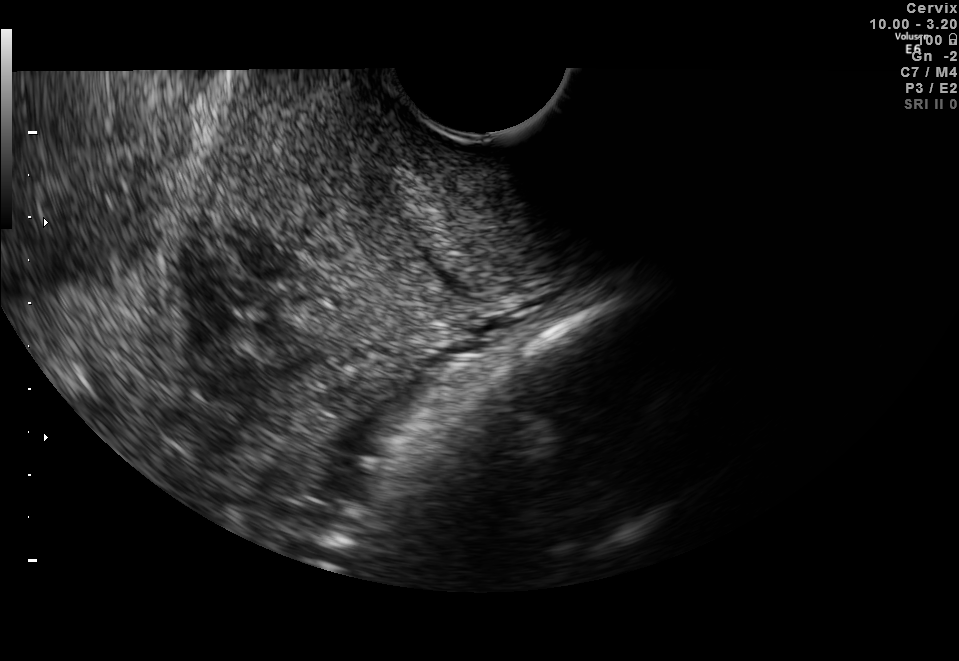
Which standard ultrasound plane is shown: fetal abdomen, fetal brain, fetal femur, fetal thorax, maternal cervix, or other? If it's fetal brain and one of the three standard brain planes (trans-thalamic, trans-cerebellum, trans-ventricular), name which.

Maternal cervix